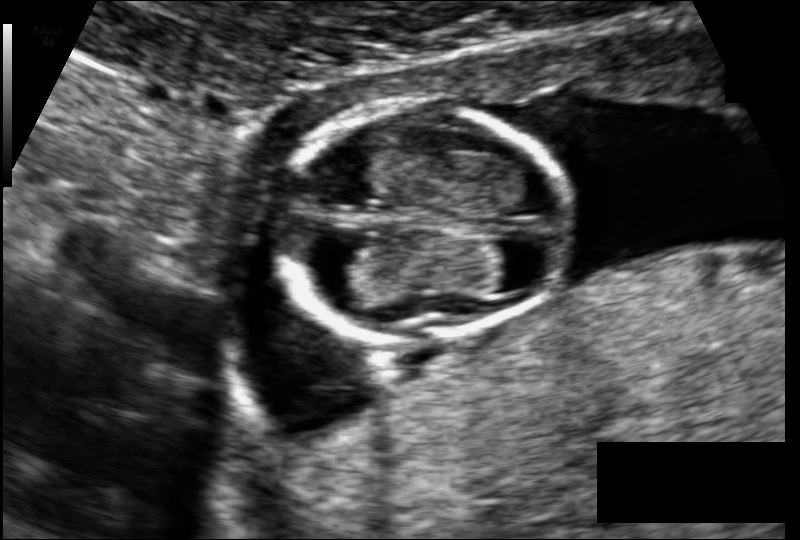
Estimate the fetal head circumference from this 2D ultrasound.

Head circumference: 83.4 mm (image width 78.5 mm).